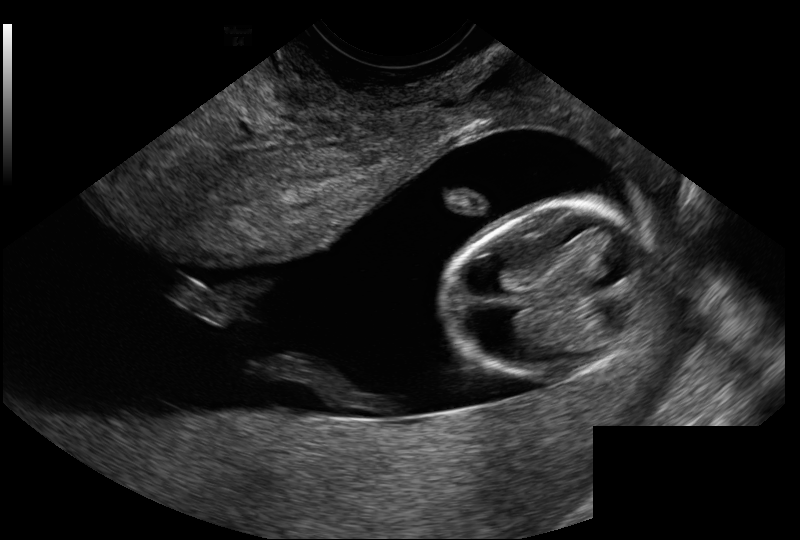
In this fetal head ultrasound, give the bounding box of the fetal head. Image width: 91.5 mm.

[450,202,650,379]